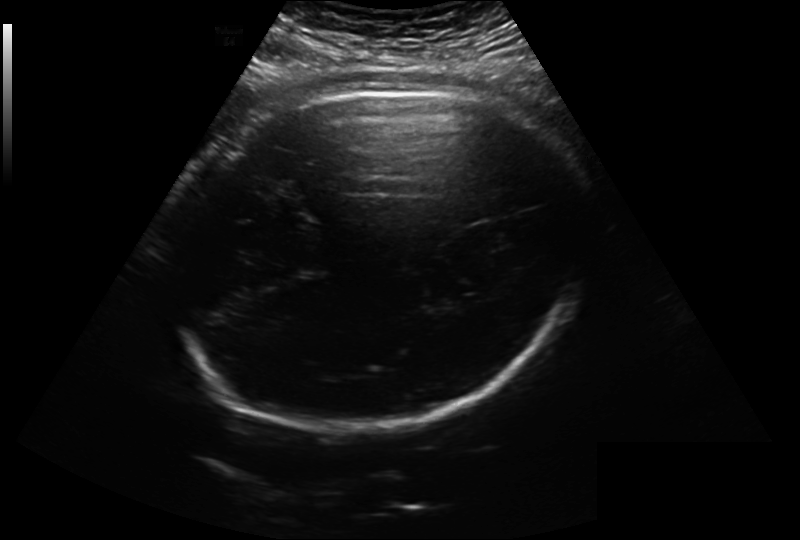
What is the fetal head circumference? Image width is 223.6 mm.

346.4 mm